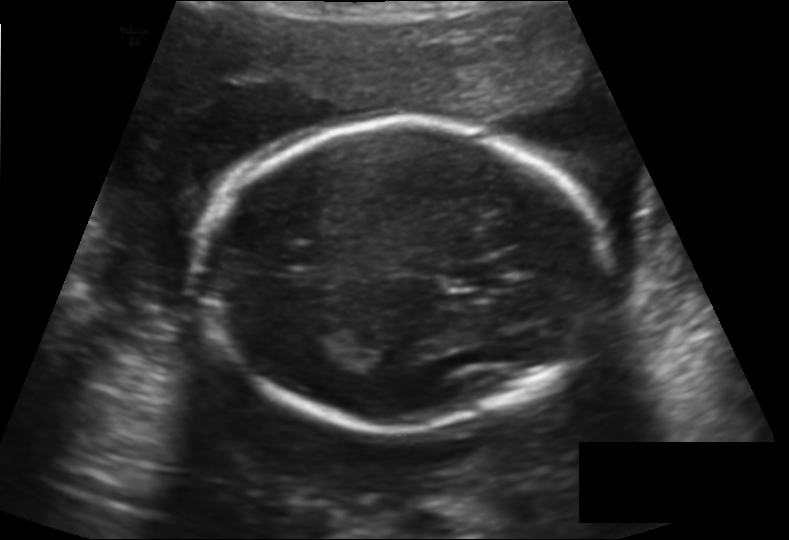
Estimate the fetal head circumference from this 2D ultrasound. Image width: 124.3 mm.

Head circumference: 184.8 mm.